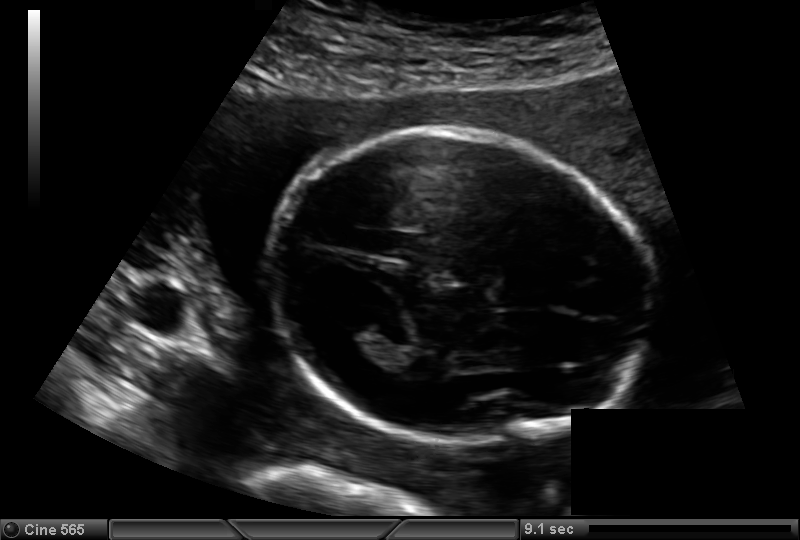
Fetal head ultrasound. Image width: 113.5 mm. Where is the fetal head?

Head bounding box: [270,131,653,450]